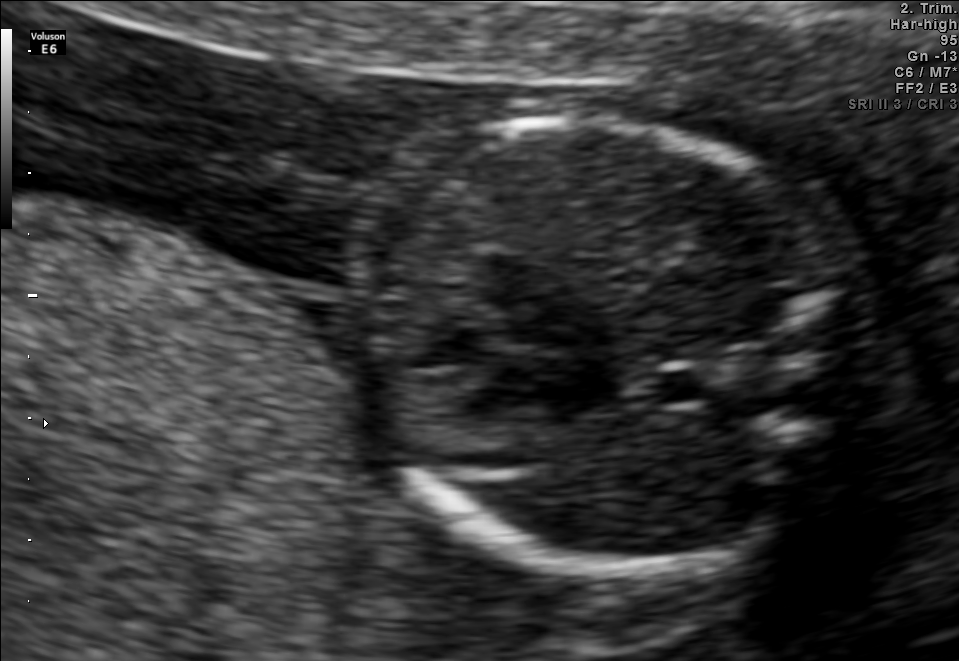
Identify the standard plane in this ultrasound image: fetal abdomen, fetal brain, fetal femur, fetal thorax, maternal cervix, or other. If it's fetal brain and one of the three standard brain planes (trans-thalamic, trans-cerebellum, trans-ventricular), name which.

Fetal thorax